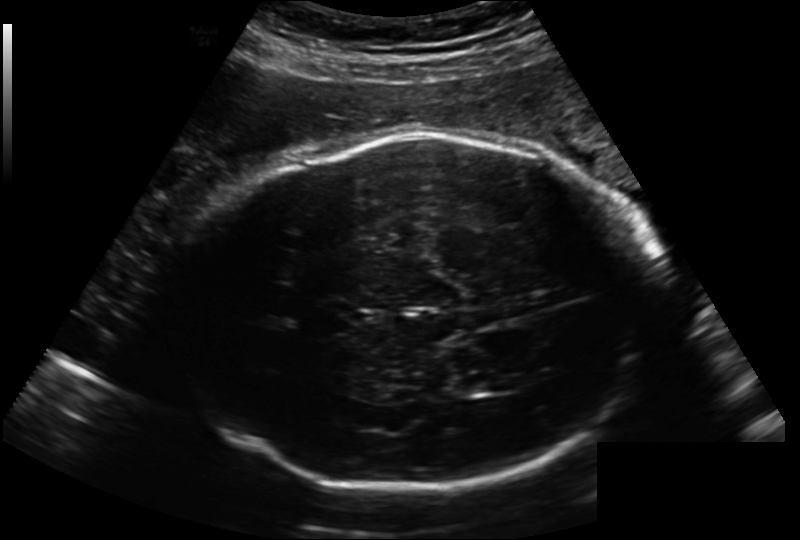
Estimate the fetal head circumference from this 2D ultrasound.

Head circumference: 299.8 mm (image width 177.3 mm).